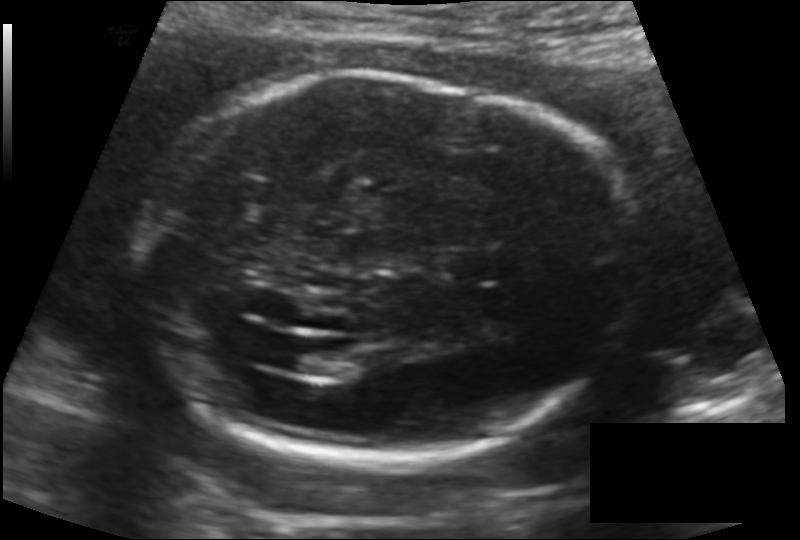
In this fetal head ultrasound, give the bounding box of the cavum septum pellucidum. Image width: 117.5 mm.

[441,248,503,282]